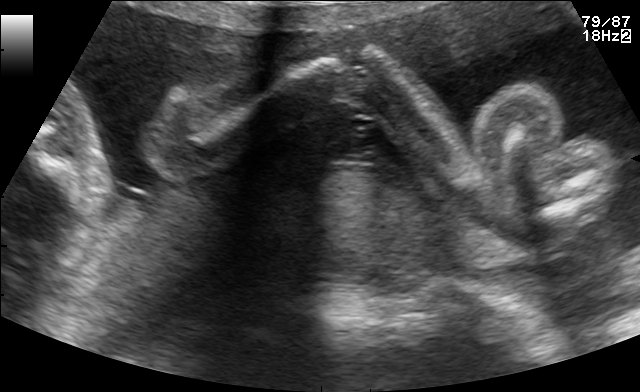
Identify the standard plane in this ultrasound image: fetal abdomen, fetal brain, fetal femur, fetal thorax, maternal cervix, or other. If it's fetal brain and one of the three standard brain planes (trans-thalamic, trans-cerebellum, trans-ventricular), name which.

Fetal femur